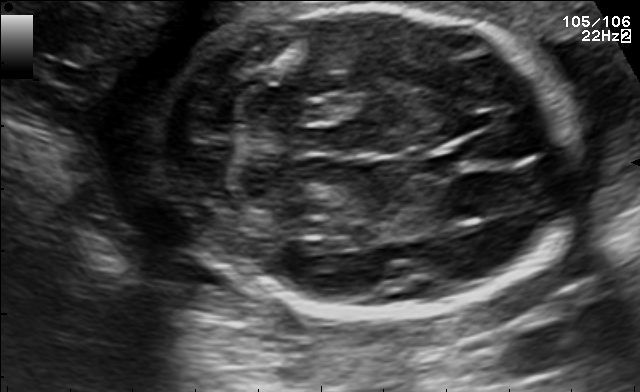
In this fetal brain, trans-cerebellum plane, give the bounding box of the fetal head.

[156,5,579,314]